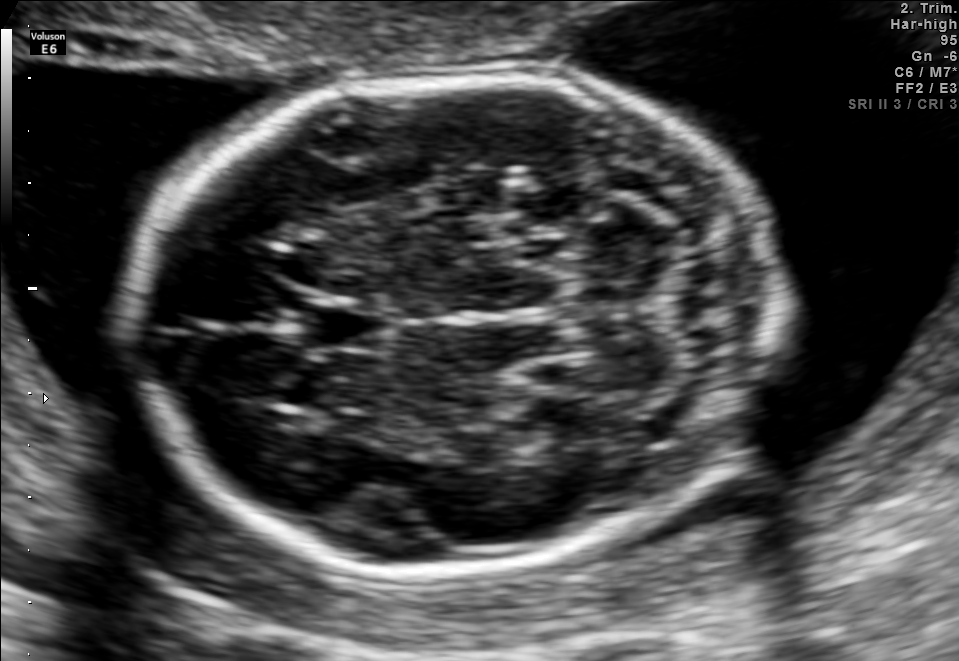
Fetal brain, trans-cerebellum plane. Locate the fetal head.

Head: [133,70,778,569]